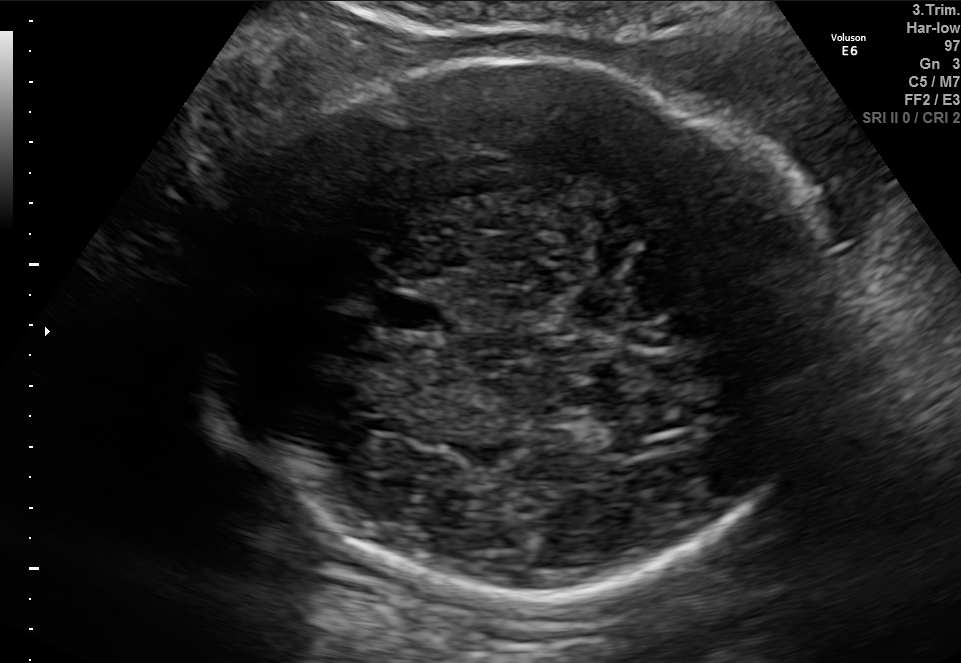
In this fetal brain, trans-thalamic plane, give the bounding box of the fetal head.

[197,56,838,593]